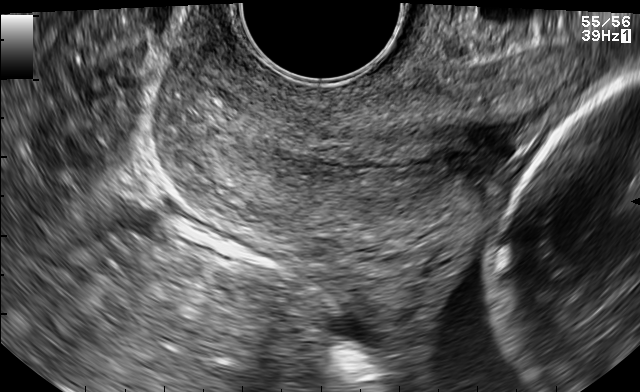
Identify the standard plane in this ultrasound image: fetal abdomen, fetal brain, fetal femur, fetal thorax, maternal cervix, or other. If it's fetal brain and one of the three standard brain planes (trans-thalamic, trans-cerebellum, trans-ventricular), name which.

Maternal cervix